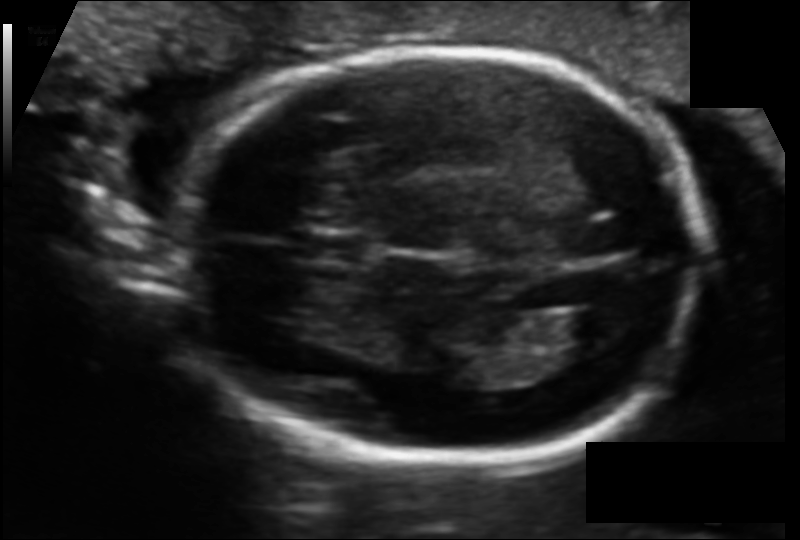
Fetal head ultrasound. Image width: 86.3 mm. Where is the cavum septum pellucidum?

CSP bounding box: [304,233,369,263]